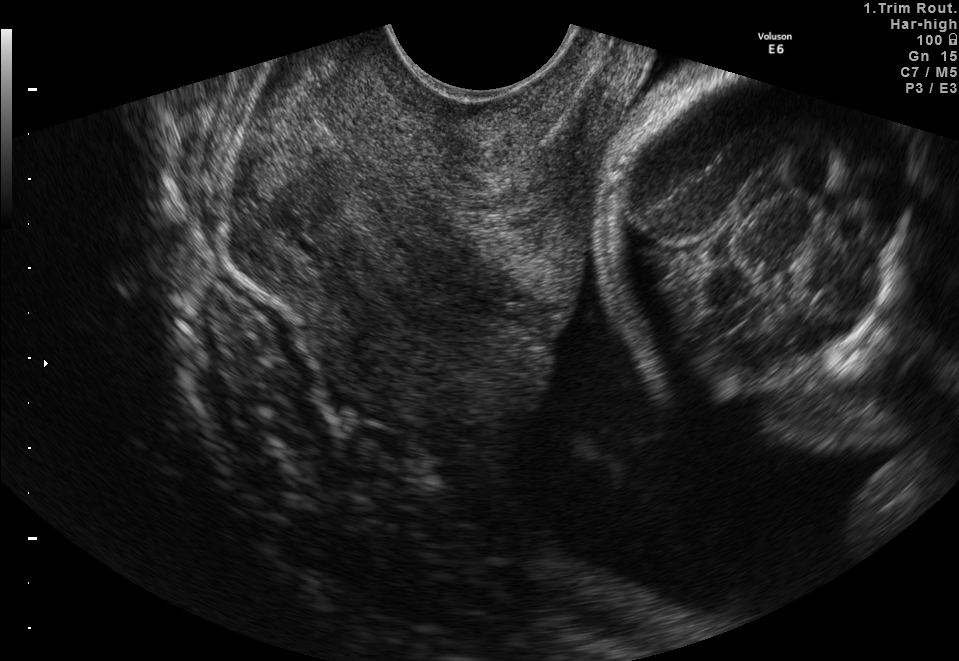
This is a 2D ultrasound frame. Does it show fetal abdomen, fetal brain, fetal femur, fetal thorax, maternal cervix, or other? If it's fetal brain and one of the three standard brain planes (trans-thalamic, trans-cerebellum, trans-ventricular), name which.

Maternal cervix